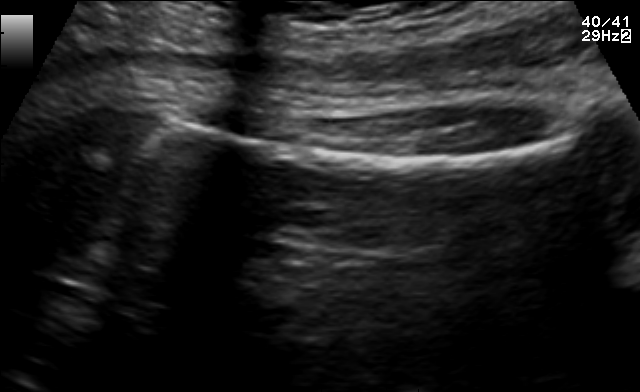
Which standard ultrasound plane is shown: fetal abdomen, fetal brain, fetal femur, fetal thorax, maternal cervix, or other? If it's fetal brain and one of the three standard brain planes (trans-thalamic, trans-cerebellum, trans-ventricular), name which.

Fetal femur